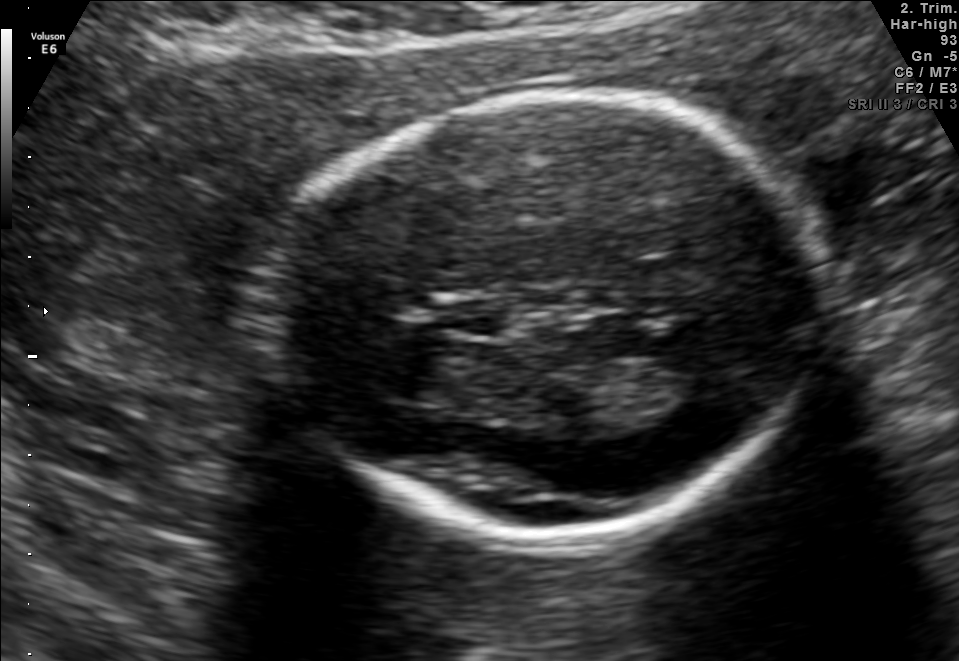
Fetal brain, trans-thalamic plane. Where is the fetal head?

Head bounding box: [268,93,819,538]